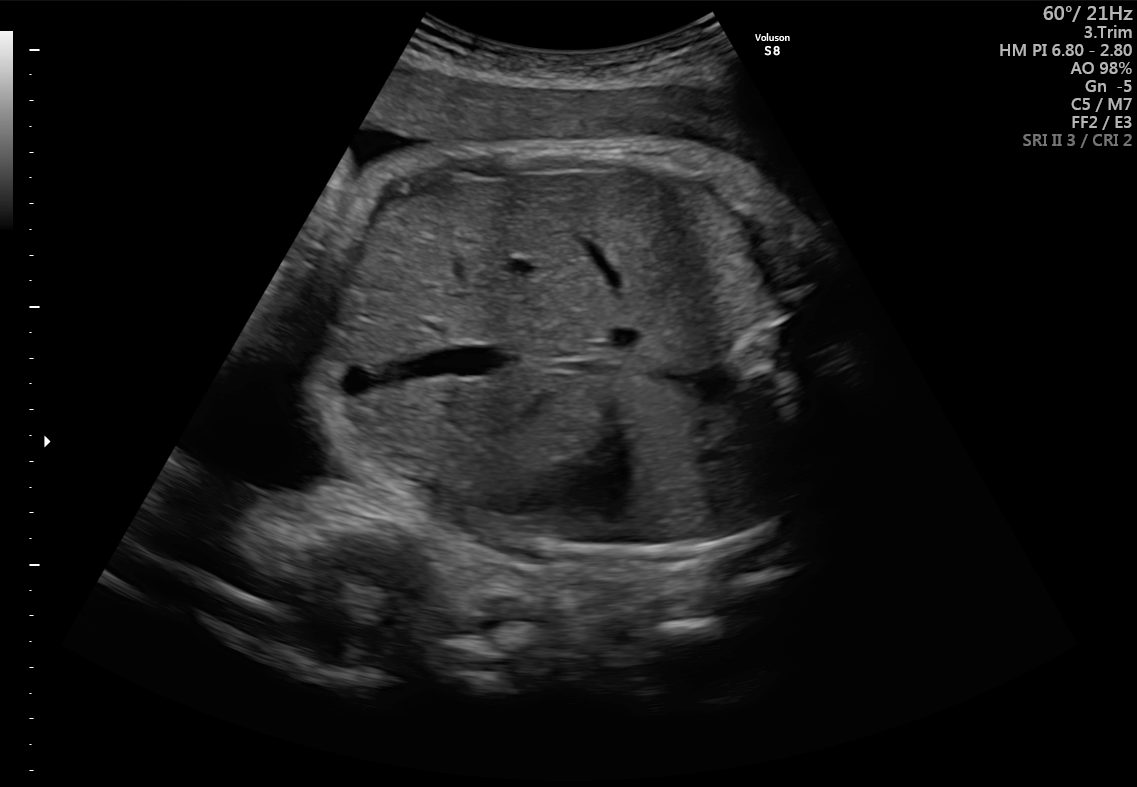
Classify this ultrasound image as one of these — fetal abdomen, fetal brain, fetal femur, fetal thorax, maternal cervix, or other. If it's fetal brain and one of the three standard brain planes (trans-thalamic, trans-cerebellum, trans-ventricular), name which.

Fetal abdomen